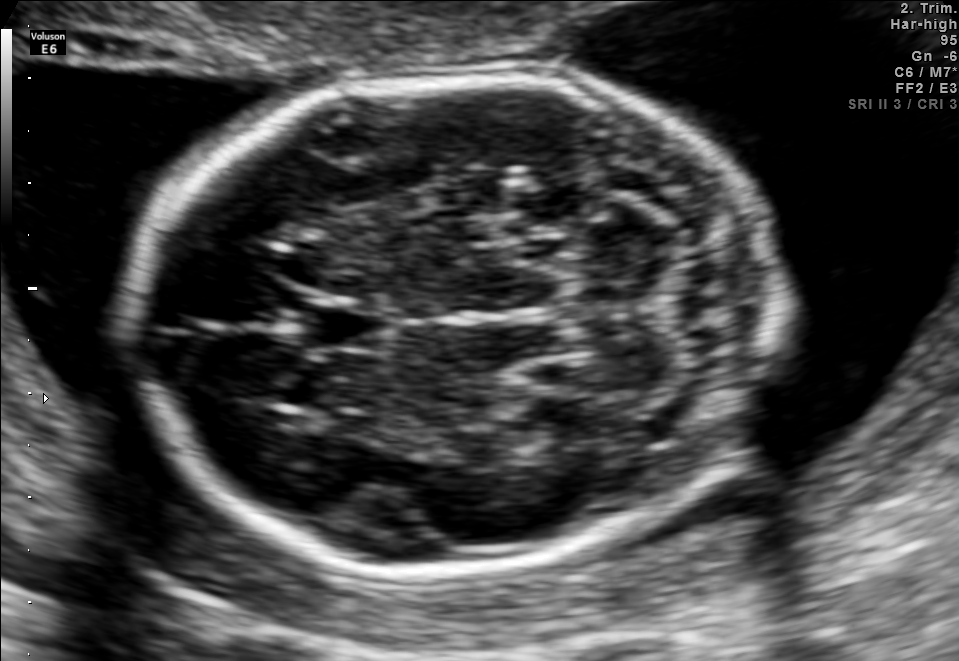
Fetal brain, trans-cerebellum plane. Where is the cavum septum pellucidum?

CSP bounding box: [294,297,389,353]